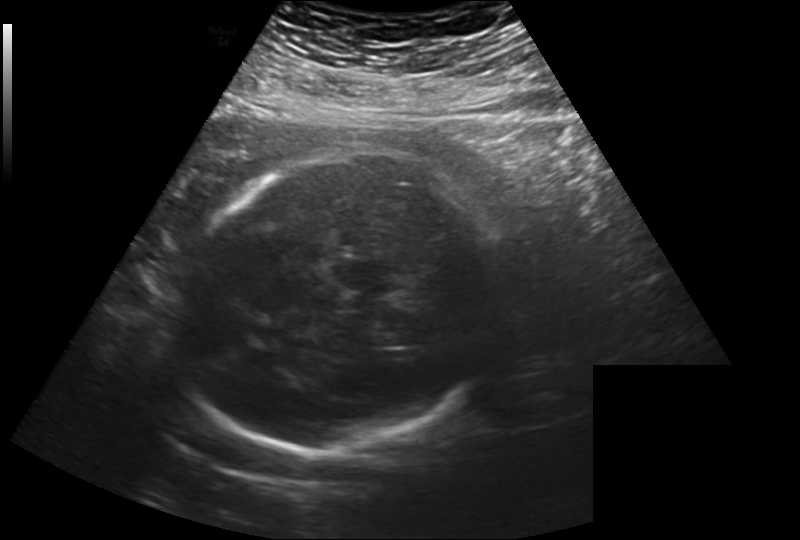
Fetal head ultrasound. Image width: 208.0 mm. Give [x1,y1,x2,y2] bounding boxes for each visible structure among: fetal head, CSP, LV.

Head: [177,154,500,453]